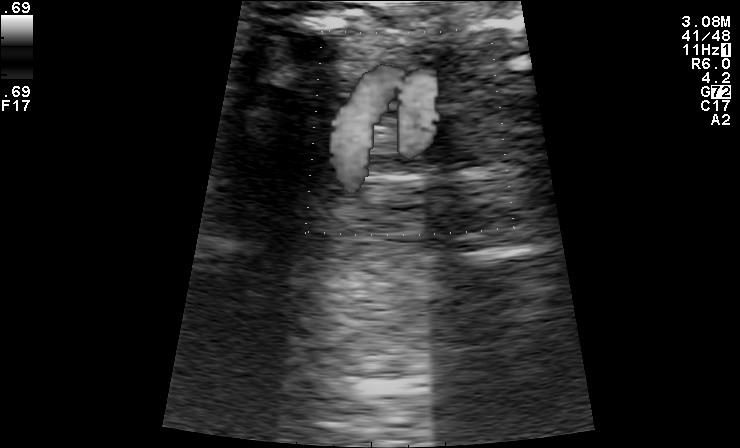
Which standard ultrasound plane is shown: fetal abdomen, fetal brain, fetal femur, fetal thorax, maternal cervix, or other? If it's fetal brain and one of the three standard brain planes (trans-thalamic, trans-cerebellum, trans-ventricular), name which.

Other